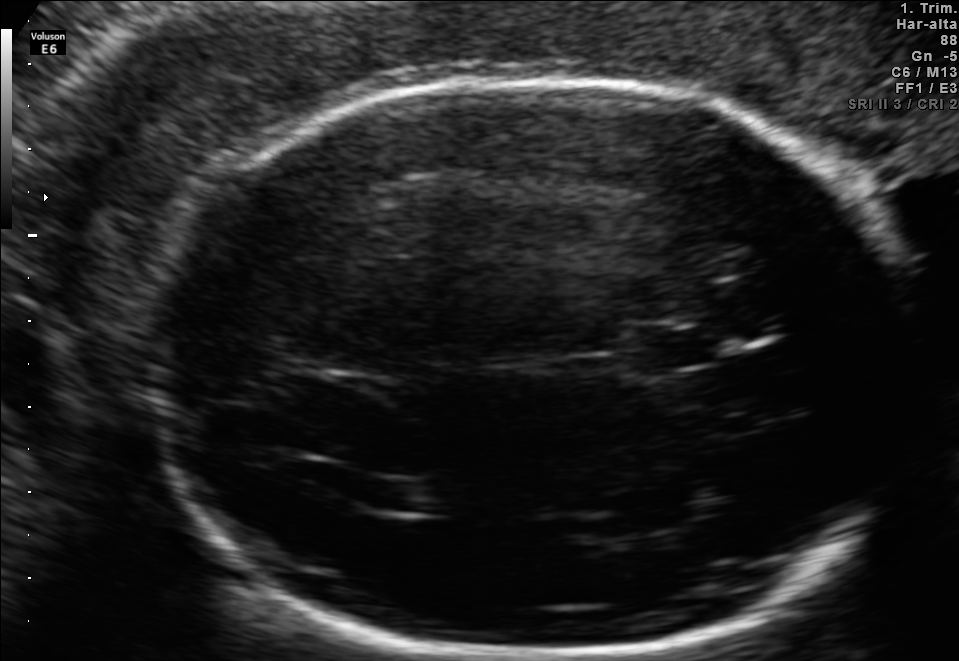
Fetal brain, trans-thalamic plane. Where is the cavum septum pellucidum?

CSP bounding box: [633,325,722,373]